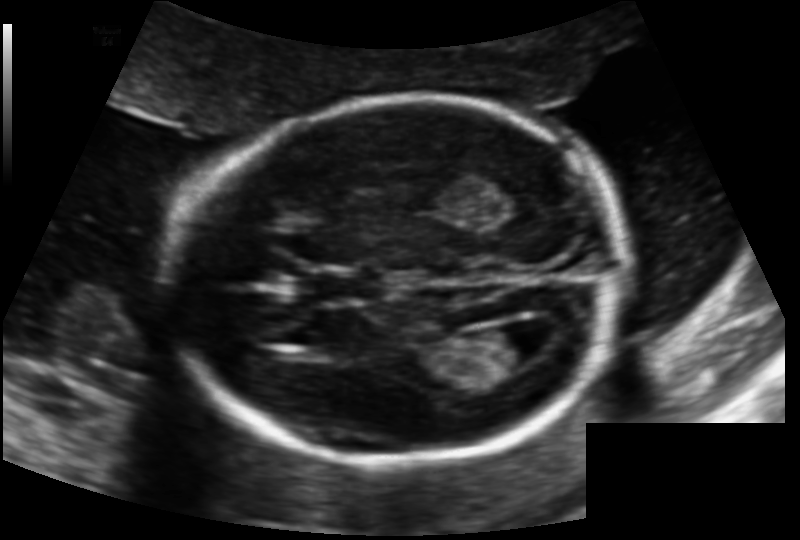
Fetal head ultrasound. Image width: 104.9 mm. Give [x1,y1,x2,y2] bounding boxes for each visible structure among: fetal head, CSP, LV.

Head: [174,97,624,464]
CSP: [311,269,383,302]
Lateral ventricle: [468,319,546,377]